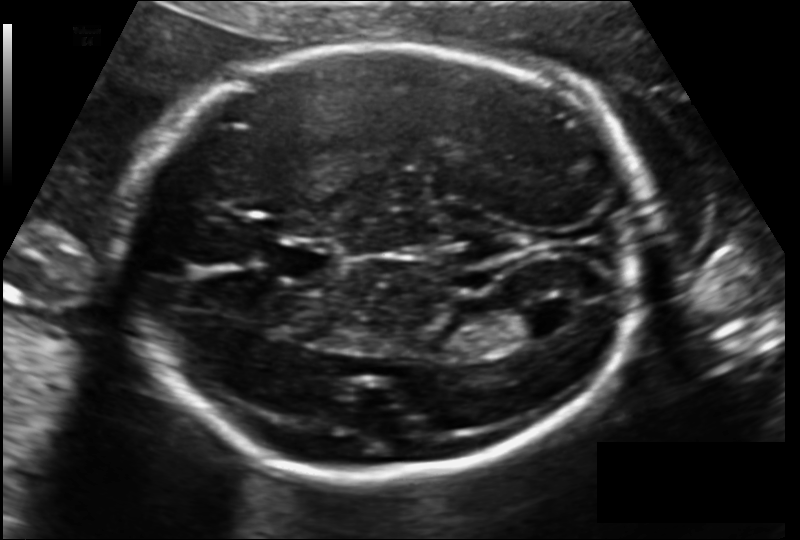
In this fetal head ultrasound, give the bounding box of the cavum septum pellucidum. Image width: 118.5 mm.

[274,244,340,281]